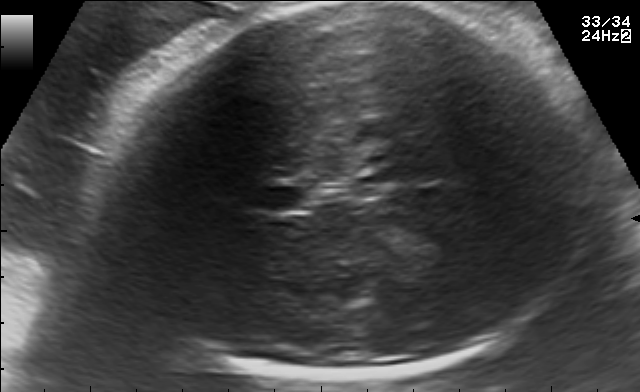
Fetal brain, trans-thalamic plane. Locate the fetal head and, if visible, the cavum septum pellucidum (CSP) and lateral ventricle (LV). Give bounding boxes as [x1,y1,x2,y2].

Head: [106,3,589,381]
CSP: [256,187,303,211]